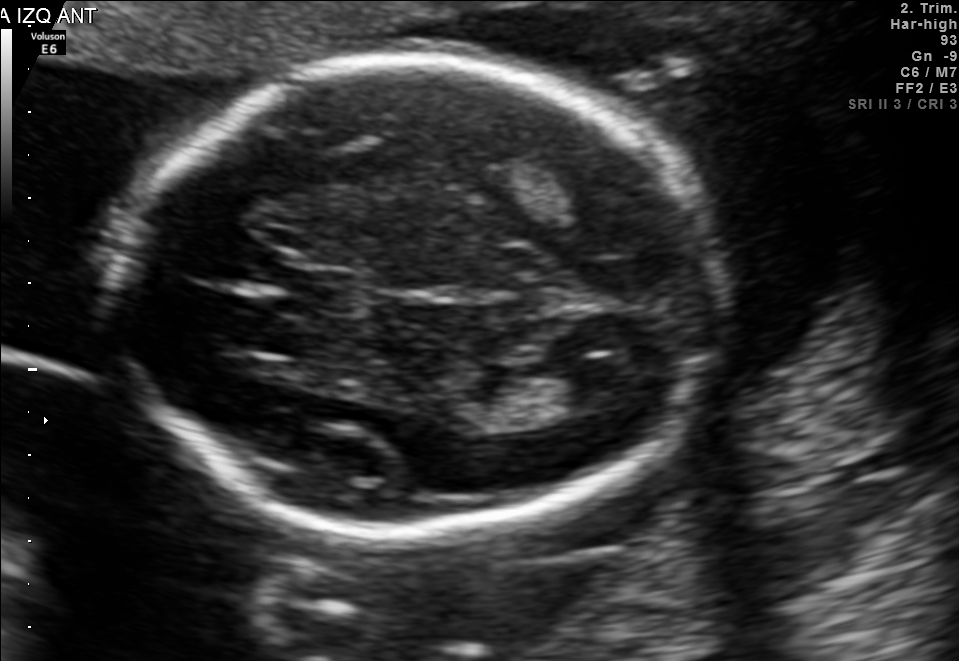
Fetal brain, trans-thalamic plane. Where is the lateral ventricle?

Lateral ventricle bounding box: [529,349,631,425]